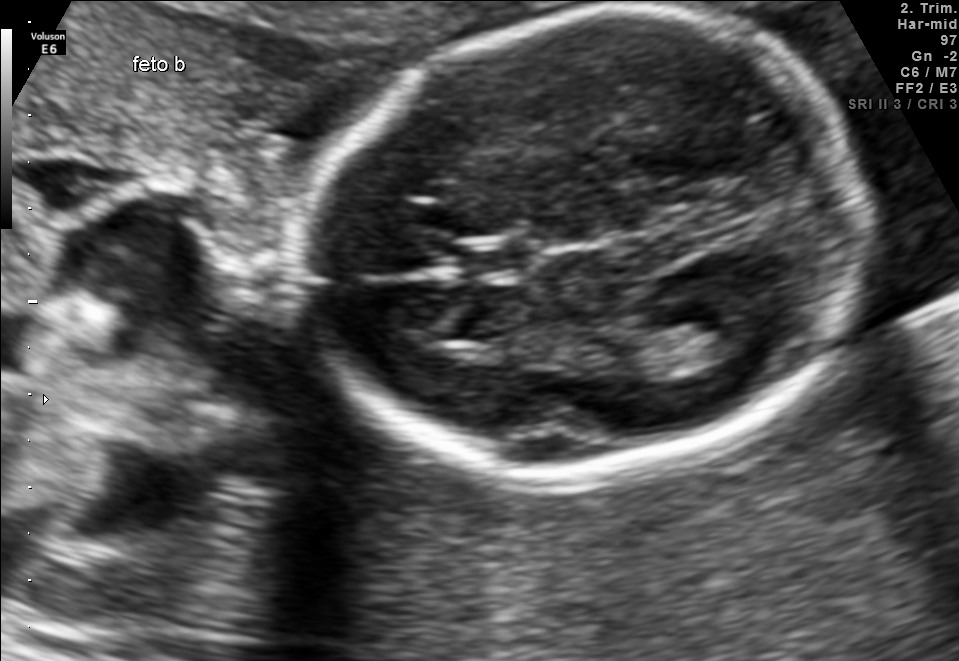
In this fetal brain, trans-thalamic plane, give the bounding box of the cavum septum pellucidum.

[464,239,534,278]